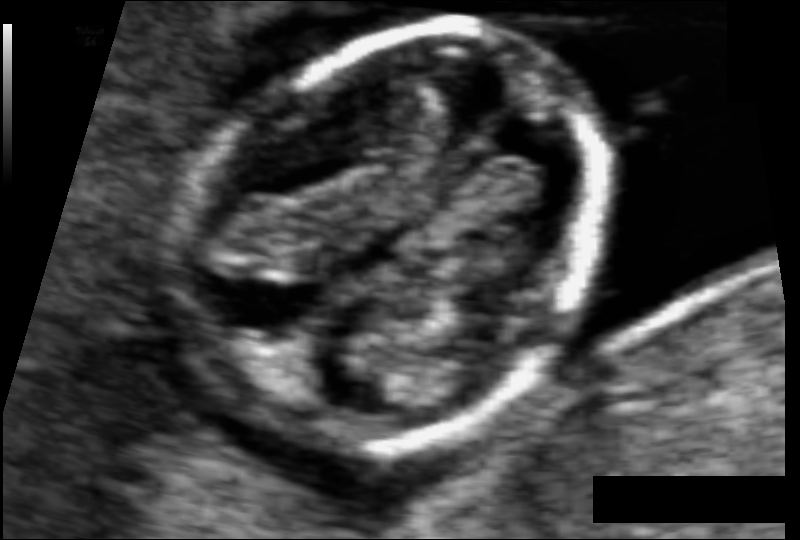
Estimate the fetal head circumference from this 2D ultrasound. Image width: 47.6 mm.

Head circumference: 82.9 mm.